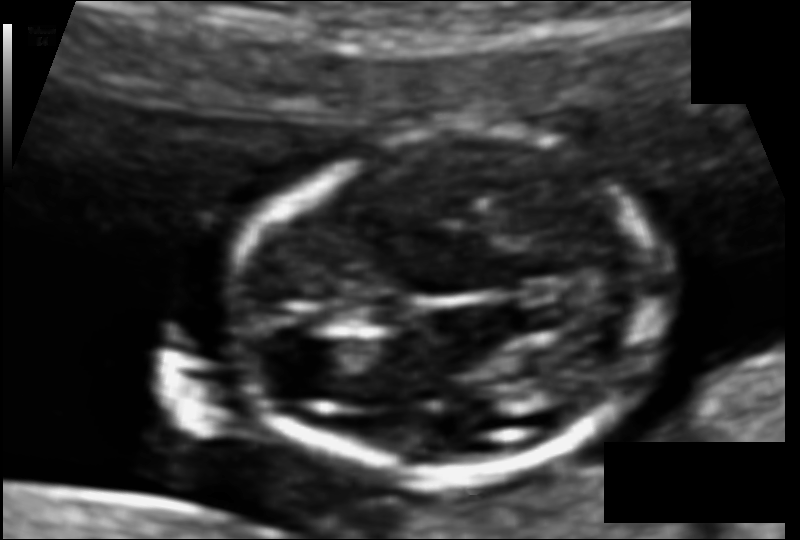
From this fetal ultrasound, estimate the head circumference (image width 60.3 mm).

Head circumference: 95.3 mm.